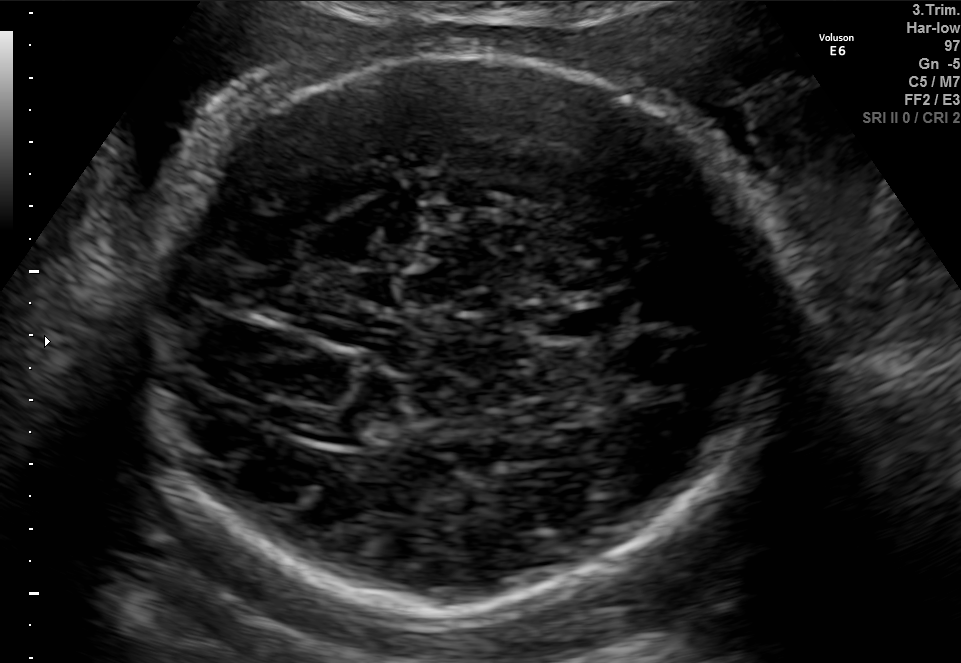
Fetal brain, trans-thalamic plane. Give [x1,y1,x2,y2] bounding boxes for each visible structure among: fetal head, CSP, LV.

Head: [144,56,791,619]
CSP: [544,305,611,342]
Lateral ventricle: [290,404,368,447]